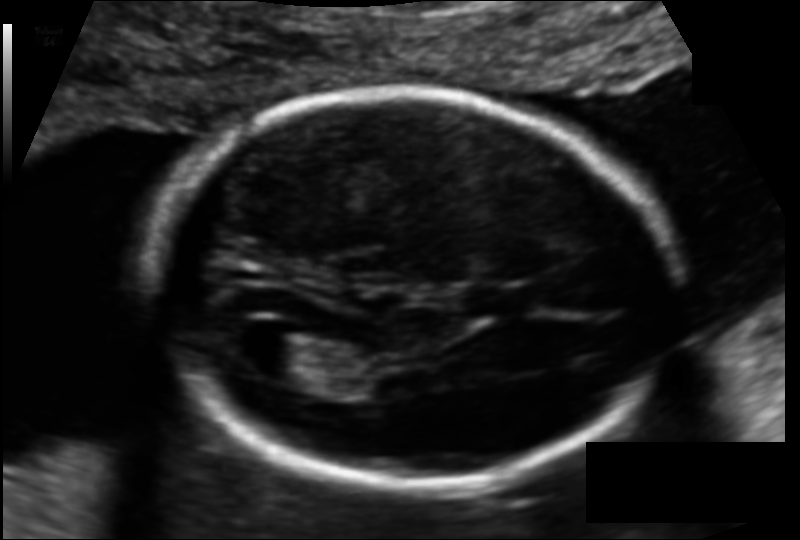
Fetal head ultrasound. Image width: 91.1 mm. Where is the cavum septum pellucidum?

CSP bounding box: [466,282,532,319]